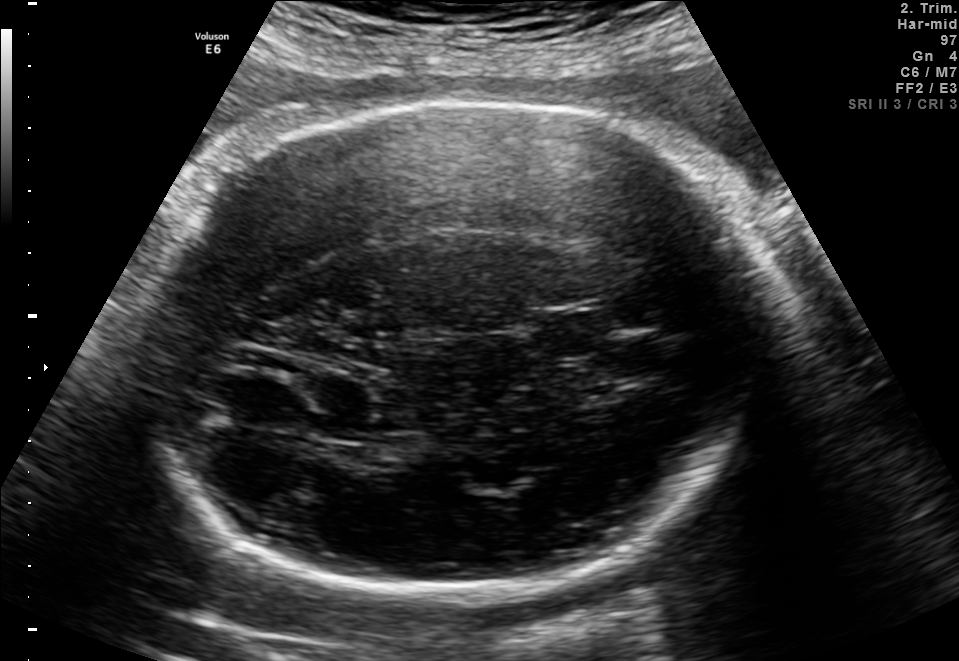
In this fetal brain, trans-thalamic plane, give the bounding box of the fetal head.

[136,99,769,606]